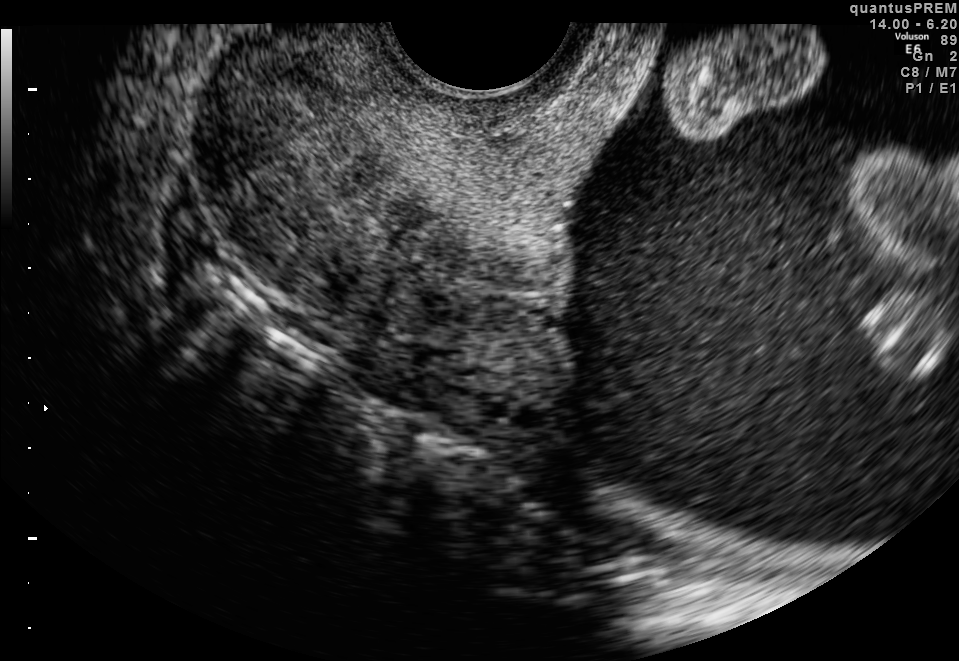
This is a 2D ultrasound frame. Does it show fetal abdomen, fetal brain, fetal femur, fetal thorax, maternal cervix, or other? If it's fetal brain and one of the three standard brain planes (trans-thalamic, trans-cerebellum, trans-ventricular), name which.

Maternal cervix